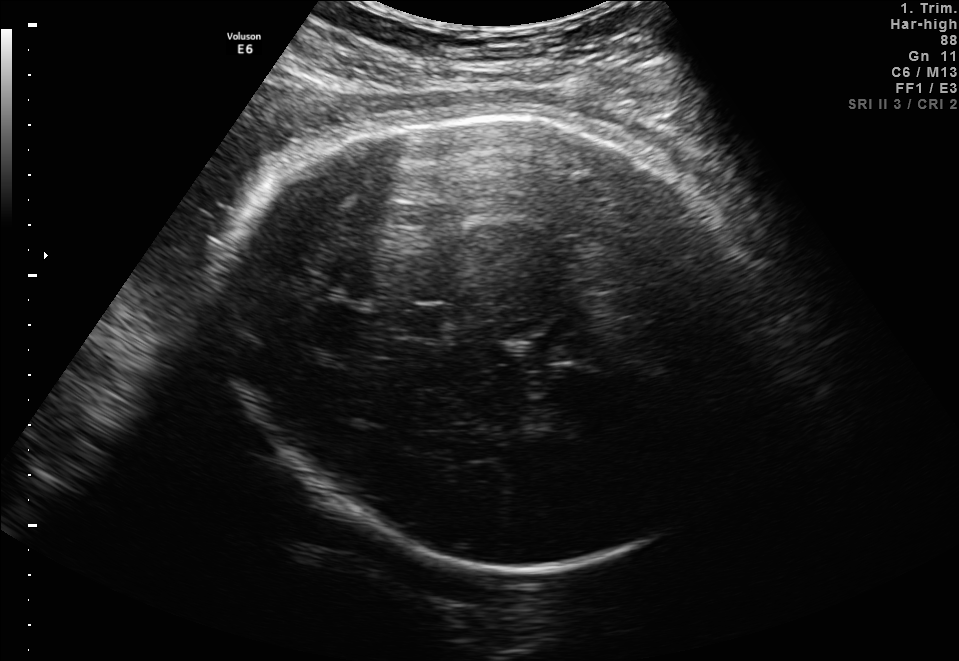
In this fetal brain, trans-thalamic plane, give the bounding box of the fetal head.

[214,104,777,565]